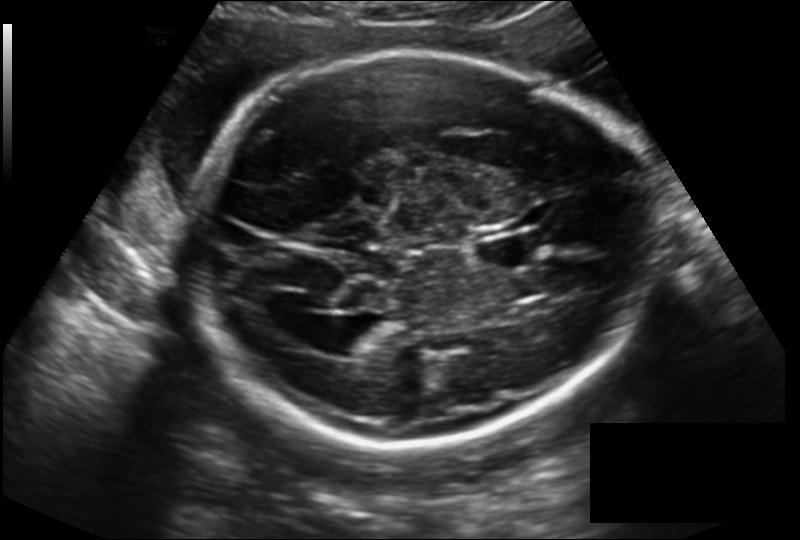
In this fetal head ultrasound, give the bounding box of the fetal head. Image width: 155.0 mm.

[187,51,648,446]